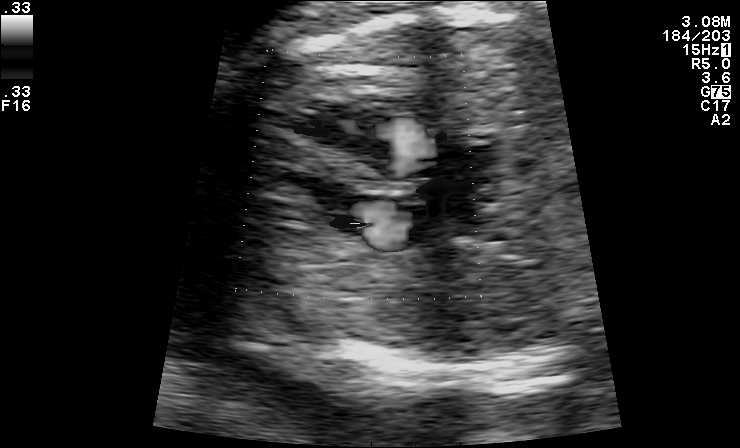
Classify this ultrasound image as one of these — fetal abdomen, fetal brain, fetal femur, fetal thorax, maternal cervix, or other. If it's fetal brain and one of the three standard brain planes (trans-thalamic, trans-cerebellum, trans-ventricular), name which.

Other